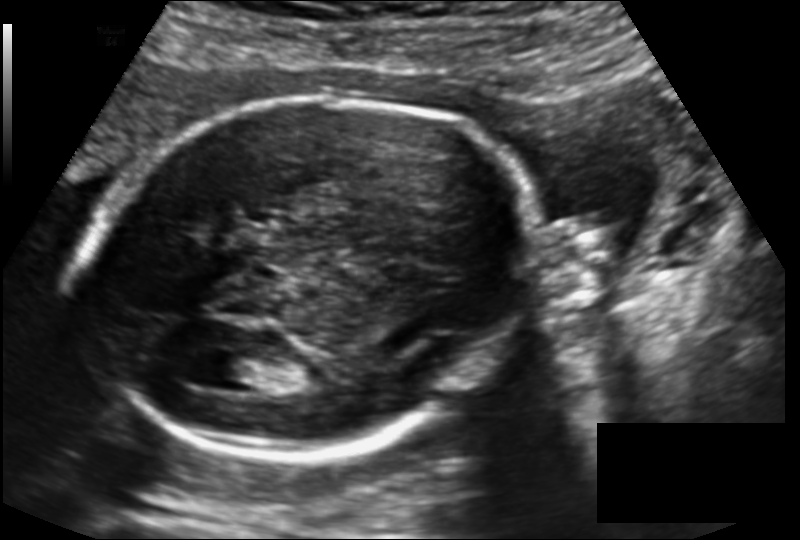
In this fetal head ultrasound, give bounding boxes for the head outline, cavum septum pellucidum (CSP), and lateral ventricle (LV), where visible. Image width: 114.3 mm.

Head: [86,95,542,452]
Lateral ventricle: [205,350,269,389]